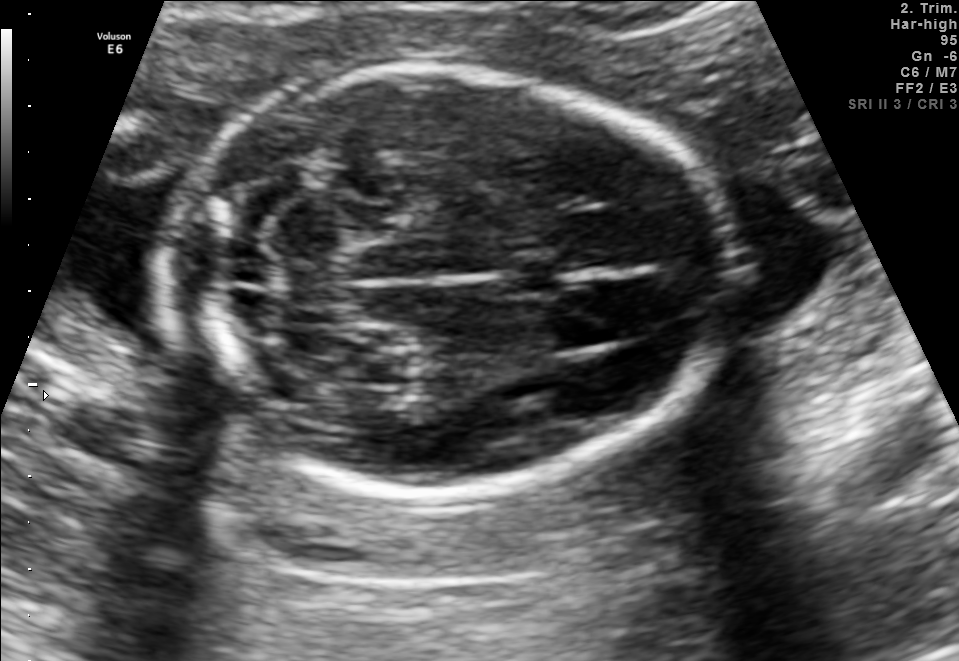
In this fetal brain, trans-cerebellum plane, give the bounding box of the cavum septum pellucidum.

[496,255,565,298]